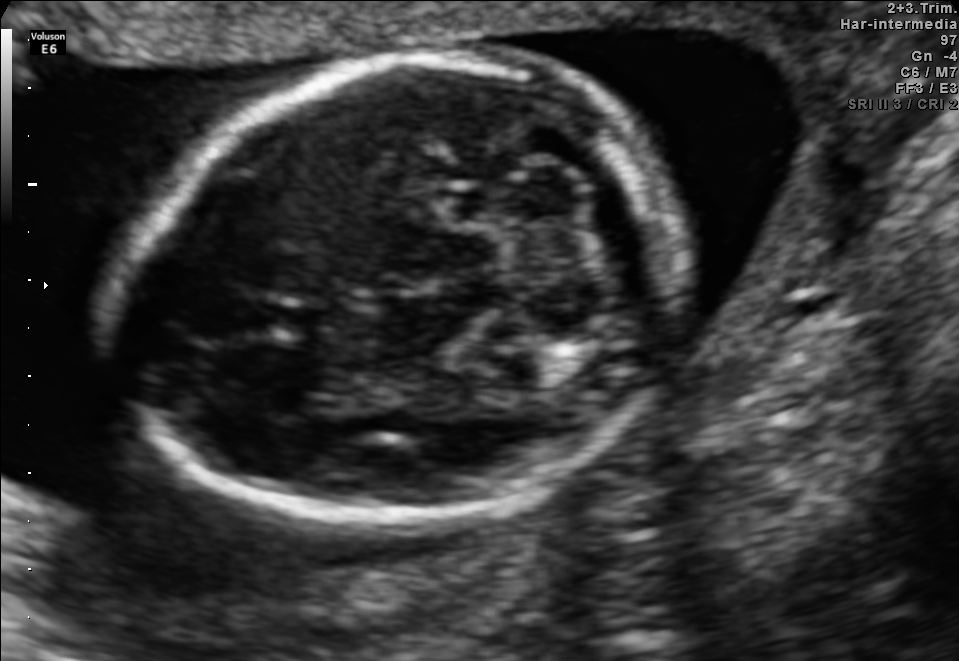
Fetal brain, trans-cerebellum plane. Locate the fetal head.

Head: [115,55,686,536]